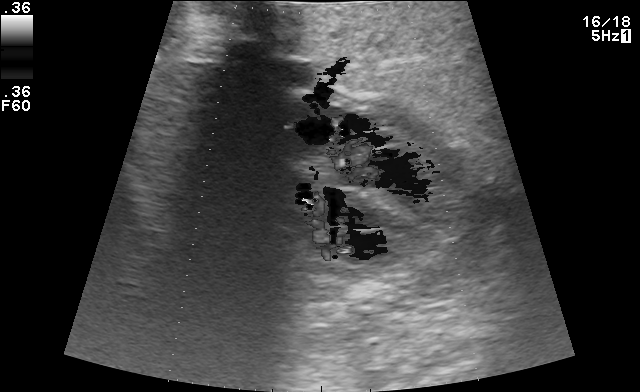
Identify the standard plane in this ultrasound image: fetal abdomen, fetal brain, fetal femur, fetal thorax, maternal cervix, or other. If it's fetal brain and one of the three standard brain planes (trans-thalamic, trans-cerebellum, trans-ventricular), name which.

Other